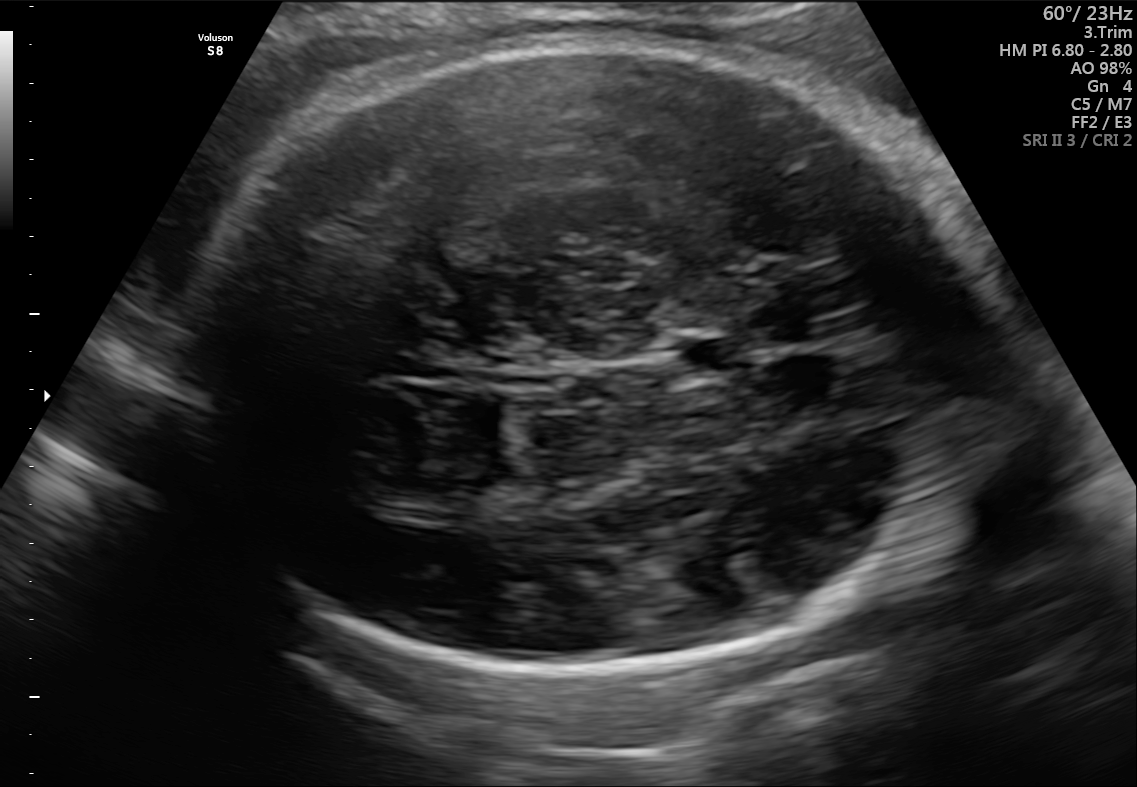
Fetal brain, trans-thalamic plane. Where is the cavum septum pellucidum?

CSP bounding box: [674,334,747,379]